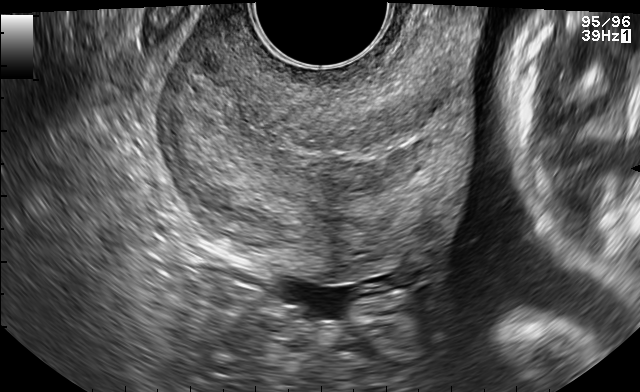
Classify this ultrasound image as one of these — fetal abdomen, fetal brain, fetal femur, fetal thorax, maternal cervix, or other. If it's fetal brain and one of the three standard brain planes (trans-thalamic, trans-cerebellum, trans-ventricular), name which.

Maternal cervix